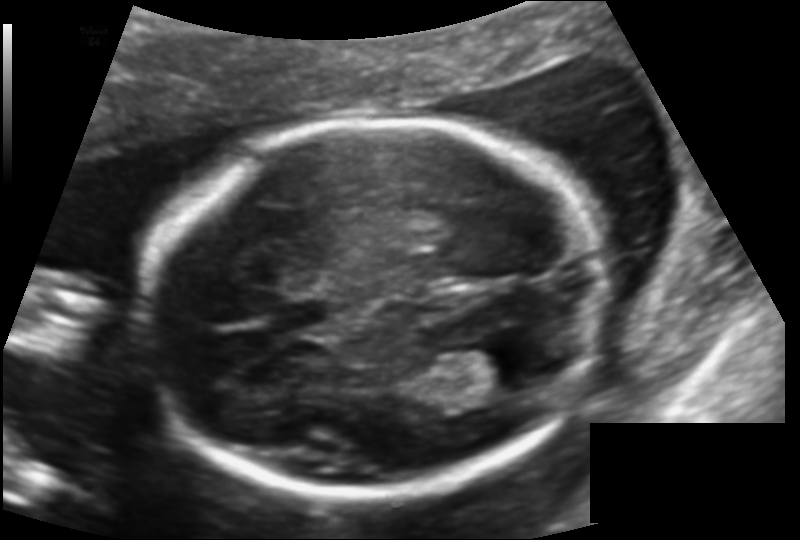
In this fetal head ultrasound, give the bounding box of the cavum septum pellucidum. Image width: 105.2 mm.

[267,294,336,336]